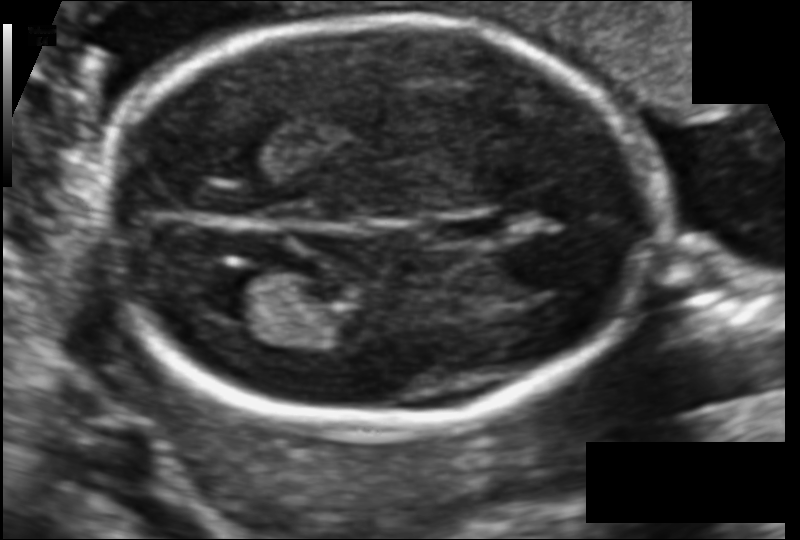
Fetal head ultrasound. Image width: 84.6 mm. Where is the fetal head?

Head bounding box: [99,17,662,431]